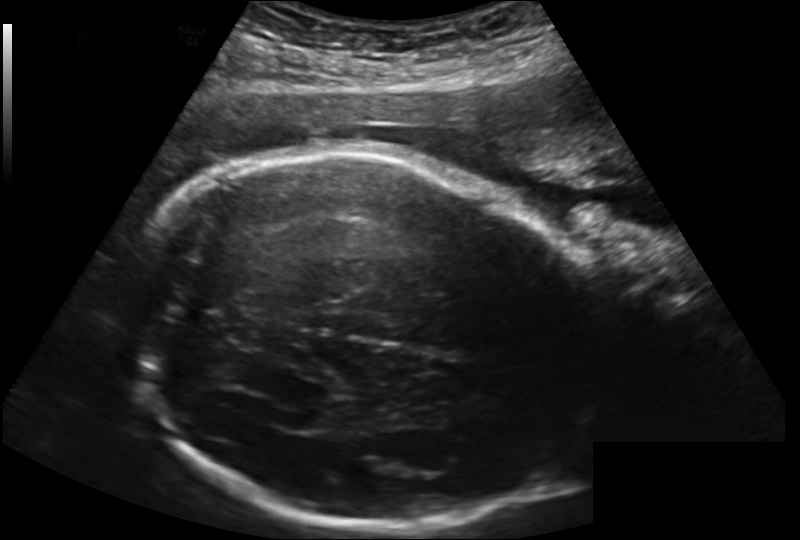
In this fetal head ultrasound, give the bounding box of the fetal head. Image width: 161.7 mm.

[125,150,601,529]